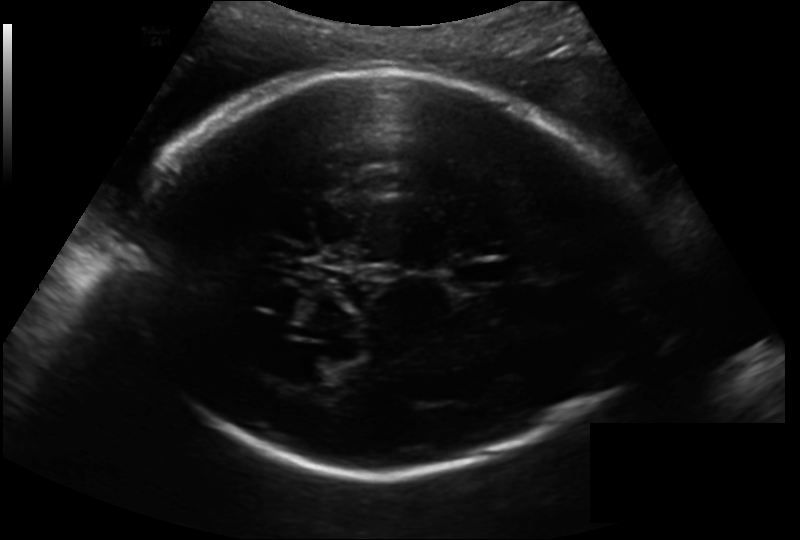
What is the fetal head circumference? Image width is 154.5 mm.

280.6 mm